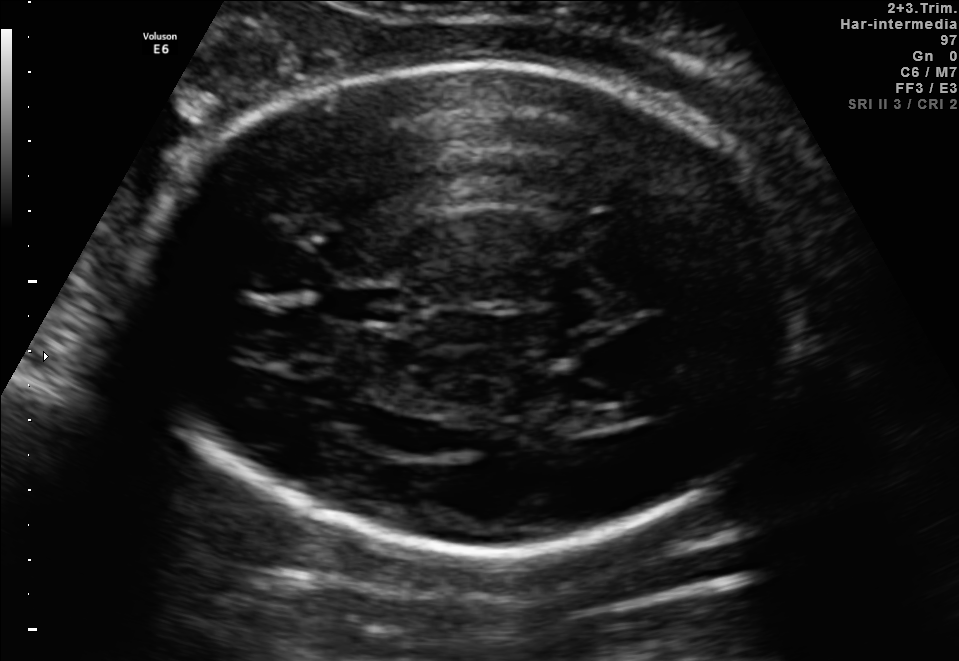
In this fetal brain, trans-ventricular plane, give the bounding box of the fetal head.

[137,56,816,563]